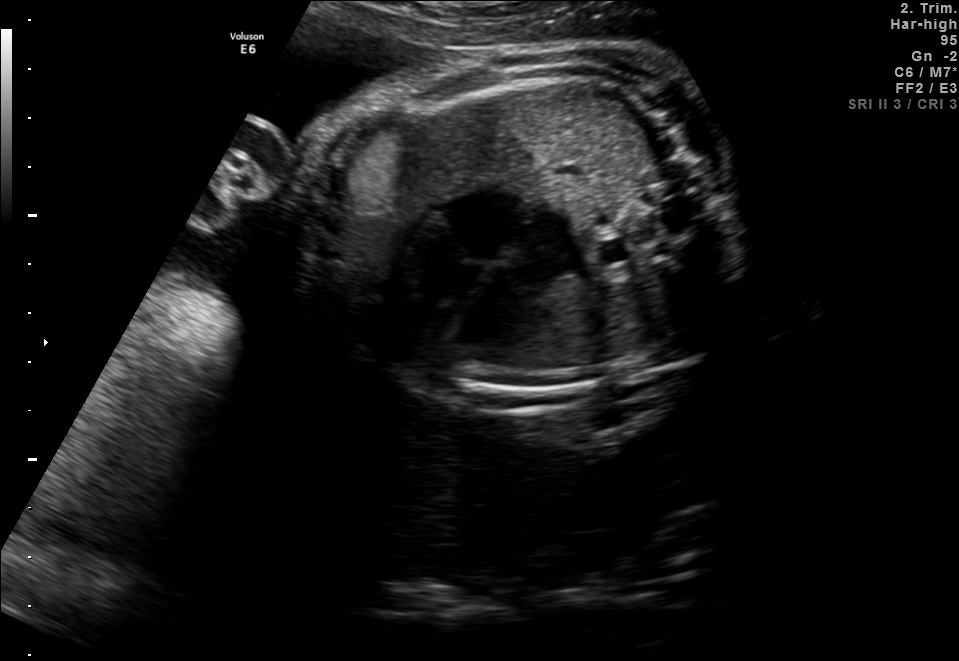
Which standard ultrasound plane is shown: fetal abdomen, fetal brain, fetal femur, fetal thorax, maternal cervix, or other? If it's fetal brain and one of the three standard brain planes (trans-thalamic, trans-cerebellum, trans-ventricular), name which.

Fetal thorax